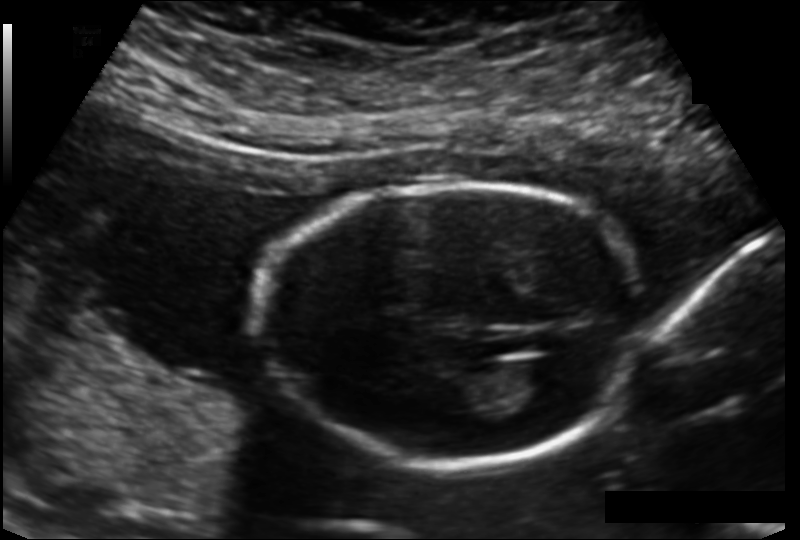
From this fetal ultrasound, estimate the head circumference (image width 107.7 mm).

Head circumference: 147.9 mm.